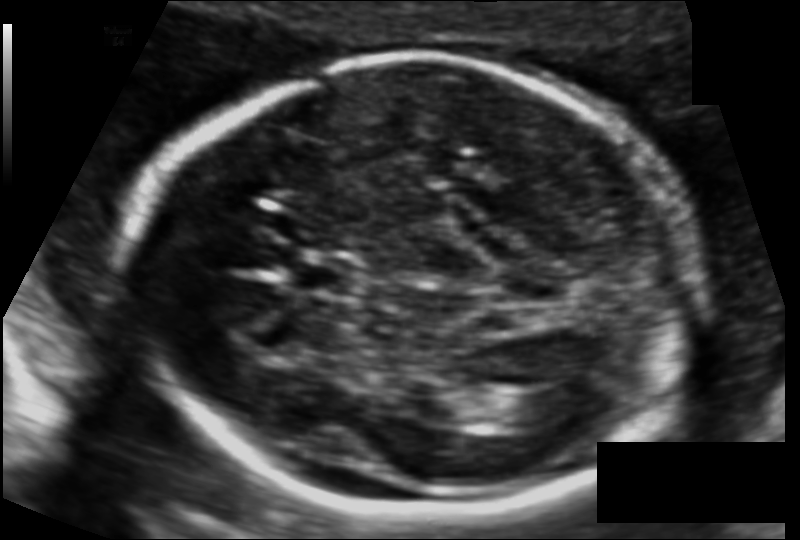
In this fetal head ultrasound, give the bounding box of the lateral ventricle. Image width: 89.5 mm.

[523,378,591,425]